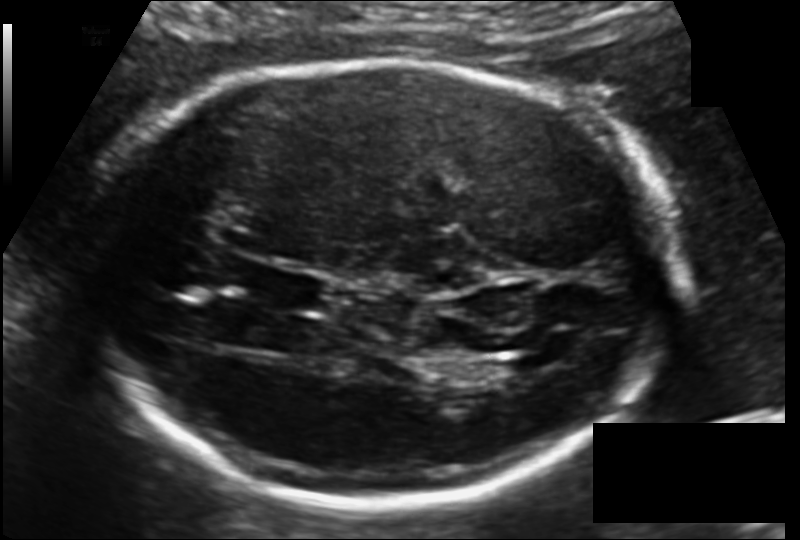
In this fetal head ultrasound, give the bounding box of the cavum septum pellucidum. Image width: 107.8 mm.

[254,264,326,315]